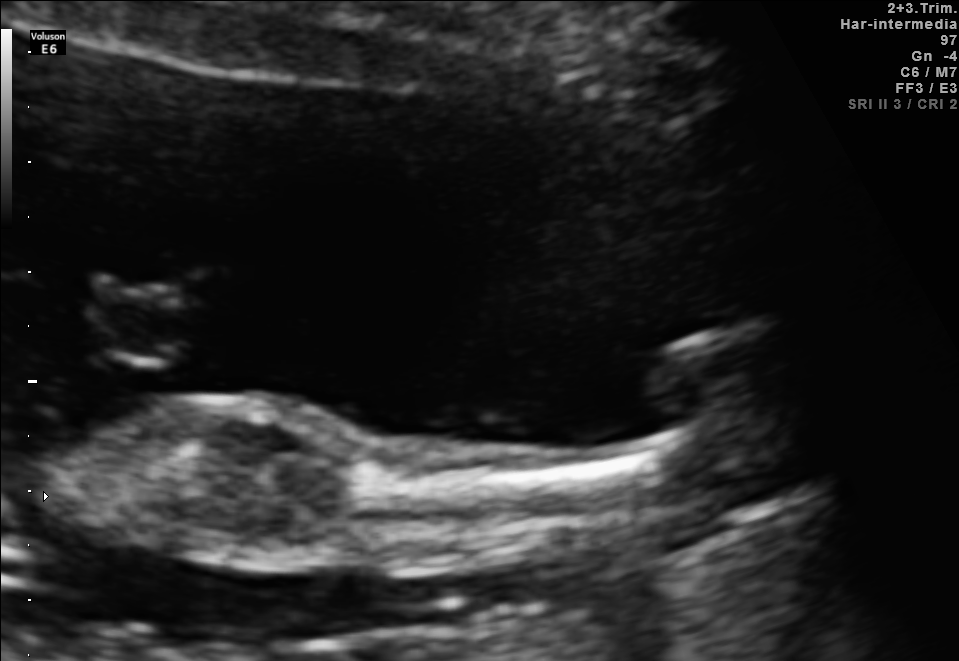
Which standard ultrasound plane is shown: fetal abdomen, fetal brain, fetal femur, fetal thorax, maternal cervix, or other? If it's fetal brain and one of the three standard brain planes (trans-thalamic, trans-cerebellum, trans-ventricular), name which.

Other